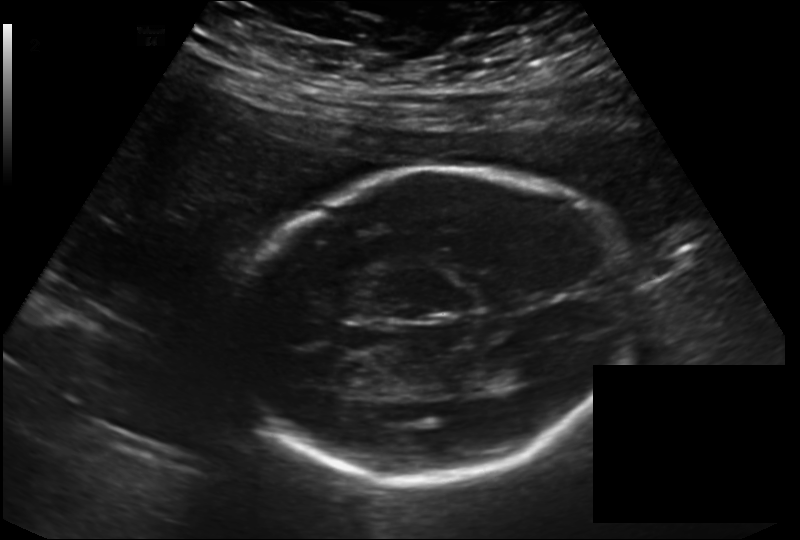
What is the fetal head circumference? Image width is 158.6 mm.

234.0 mm